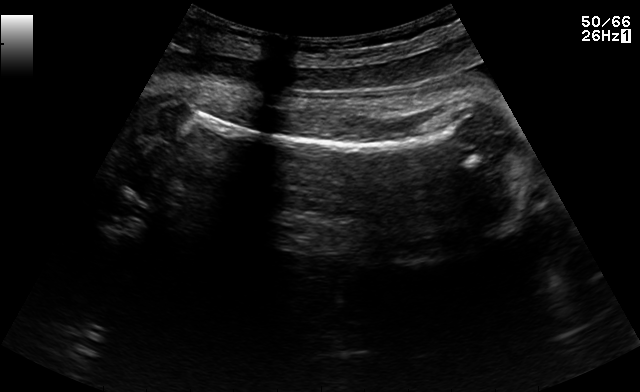
This is a 2D ultrasound frame. Does it show fetal abdomen, fetal brain, fetal femur, fetal thorax, maternal cervix, or other? If it's fetal brain and one of the three standard brain planes (trans-thalamic, trans-cerebellum, trans-ventricular), name which.

Fetal femur